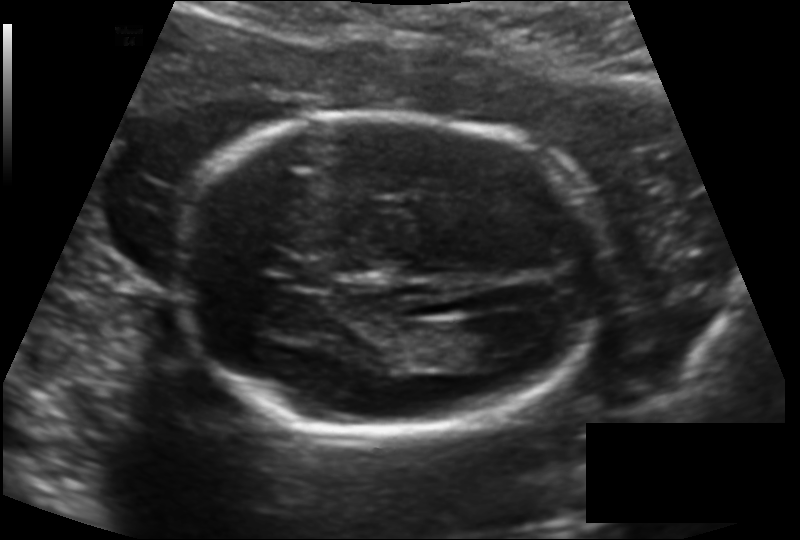
Fetal head ultrasound. Image width: 110.7 mm. Locate the fetal head and, if visible, the cavum septum pellucidum (CSP) and lateral ventricle (LV). Give bounding boxes as [x1,y1,x2,y2].

Head: [175,115,605,431]
CSP: [289,261,330,288]
Lateral ventricle: [439,318,519,370]